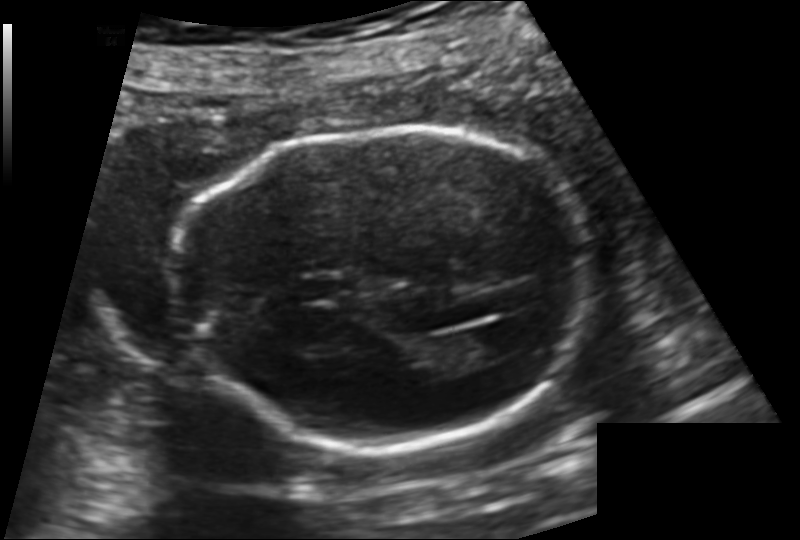
In this fetal head ultrasound, give the bounding box of the lateral ventricle. Image width: 115.3 mm.

[447,320,517,370]